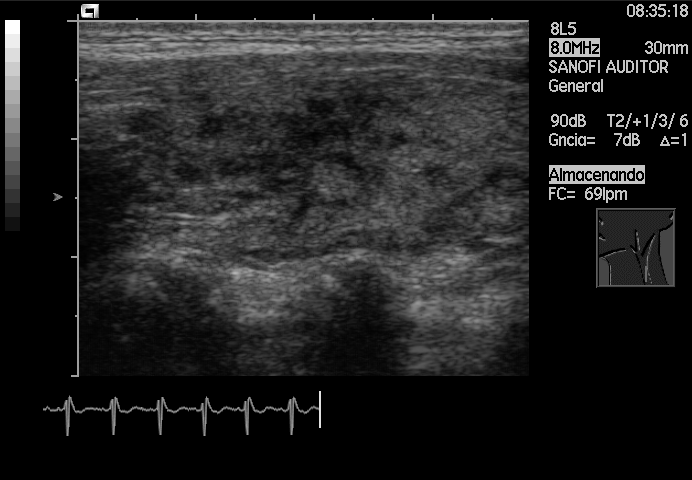
This is a 2D ultrasound frame. Does it show fetal abdomen, fetal brain, fetal femur, fetal thorax, maternal cervix, or other? If it's fetal brain and one of the three standard brain planes (trans-thalamic, trans-cerebellum, trans-ventricular), name which.

Other